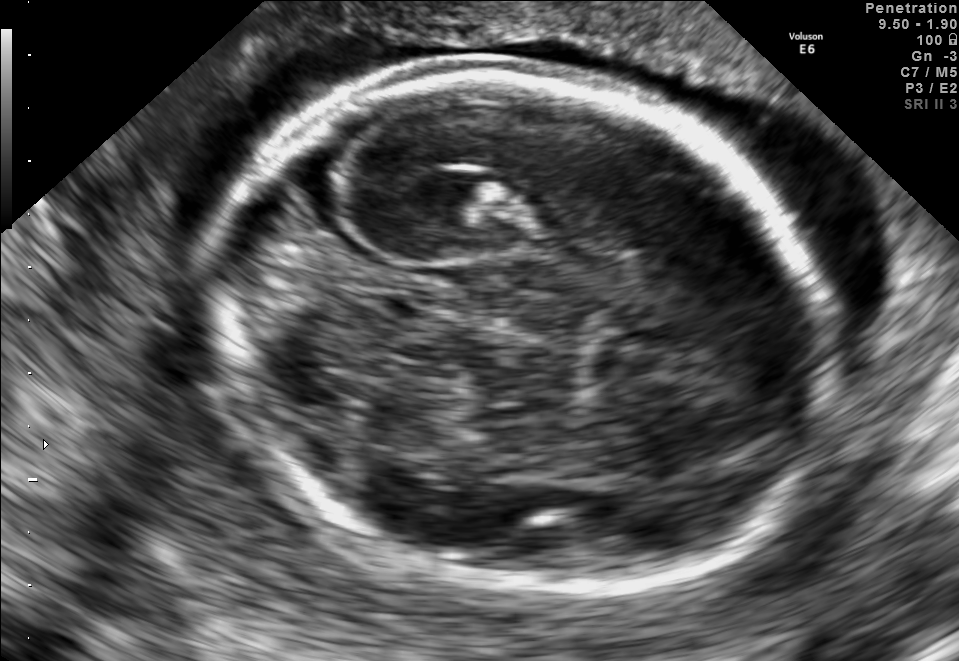
Classify this ultrasound image as one of these — fetal abdomen, fetal brain, fetal femur, fetal thorax, maternal cervix, or other. If it's fetal brain and one of the three standard brain planes (trans-thalamic, trans-cerebellum, trans-ventricular), name which.

Fetal brain